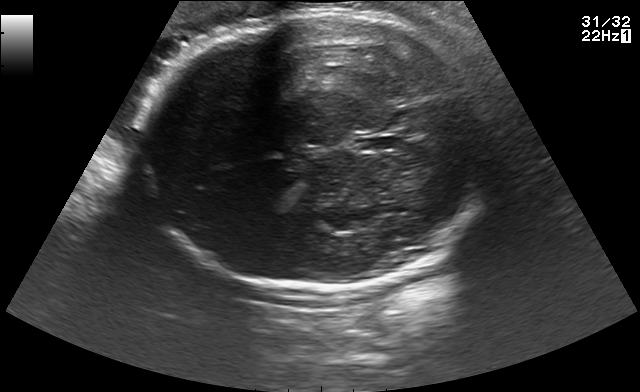
Fetal brain, trans-thalamic plane. Give [x1,y1,x2,y2] bounding boxes for each visible structure among: fetal head, CSP, LV.

Head: [138,14,495,290]
CSP: [356,135,398,152]